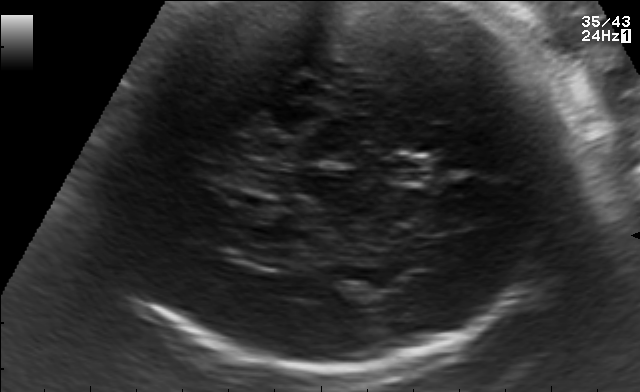
In this fetal brain, trans-thalamic plane, give the bounding box of the cavum septum pellucidum.

[386,158,431,182]